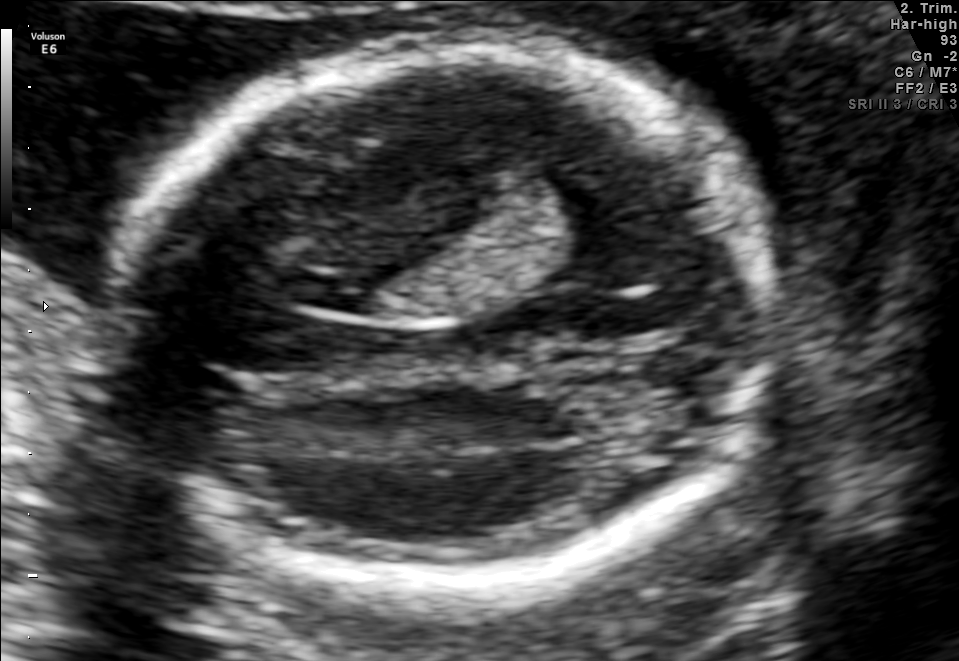
Fetal brain, trans-ventricular plane. Locate the fetal head and, if visible, the cavum septum pellucidum (CSP) and lateral ventricle (LV). Give bounding boxes as [x1,y1,x2,y2].

Head: [102,43,791,592]